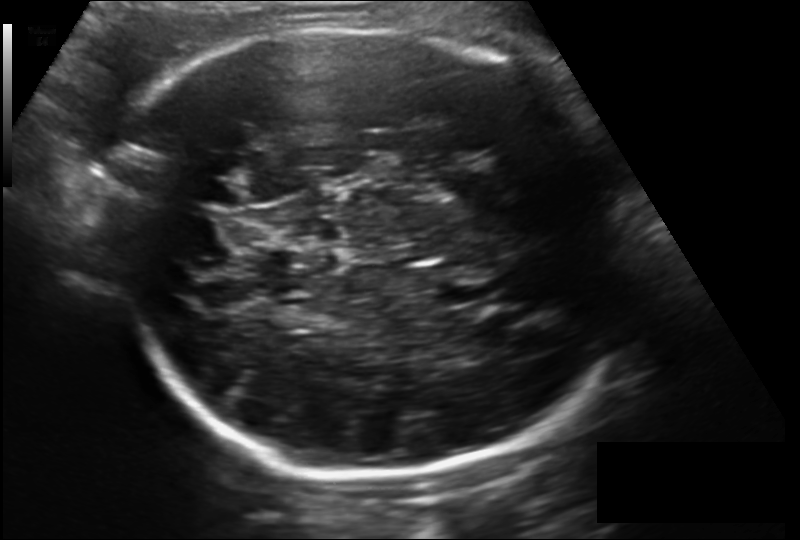
Estimate the fetal head circumference from this 2D ultrasound. Image width: 152.2 mm.

Head circumference: 302.8 mm.